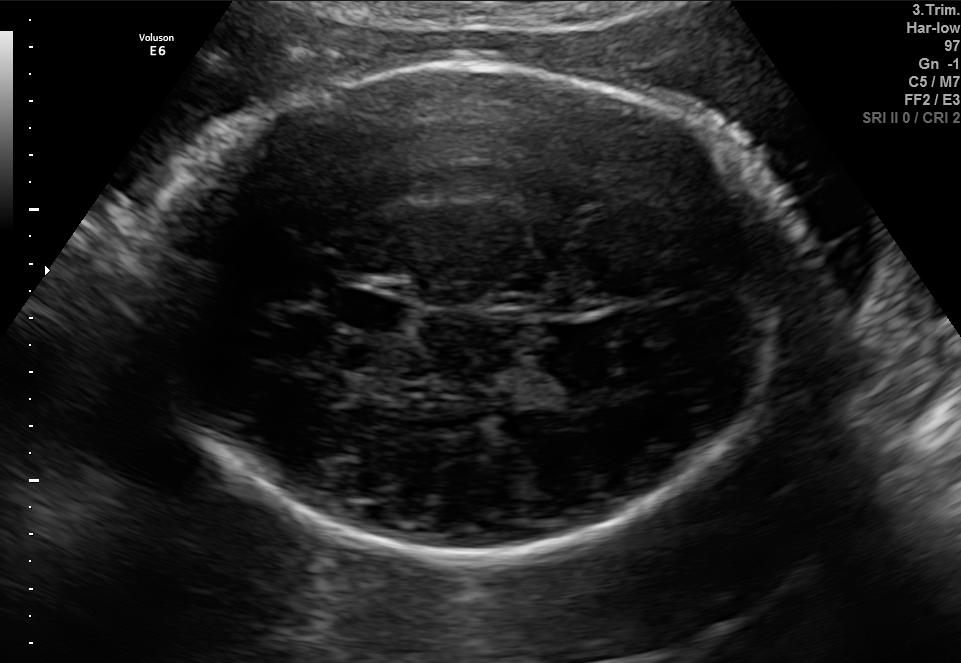
Fetal brain, trans-thalamic plane. Where is the fetal head?

Head bounding box: [145,60,788,559]